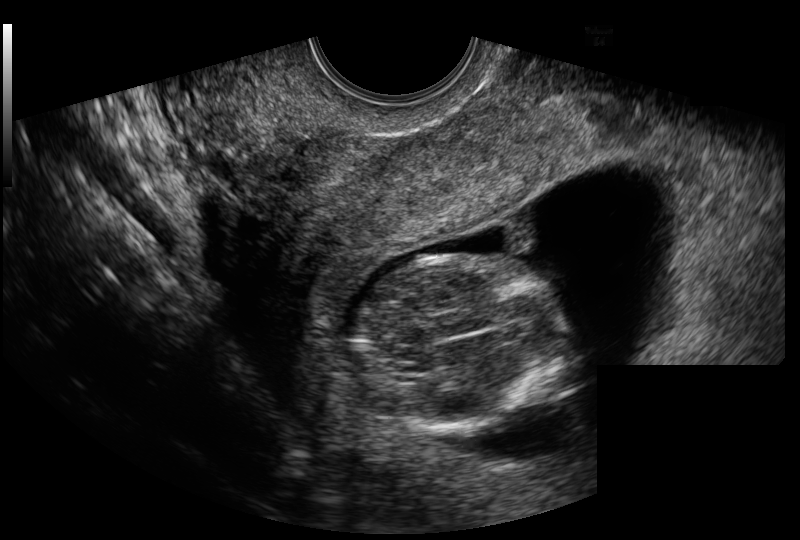
Measure the fetal head circumference shown in this ultrasound image. Image width: 103.2 mm.

Head circumference: 82.6 mm.